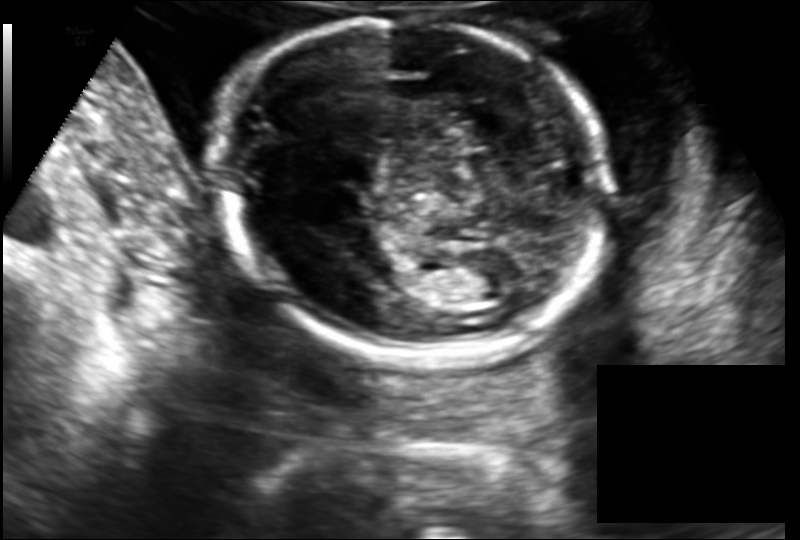
Fetal head ultrasound. Image width: 119.1 mm. Give [x1,y1,x2,y2] bounding boxes for each visible structure among: fetal head, CSP, LV.

Head: [214,20,607,361]